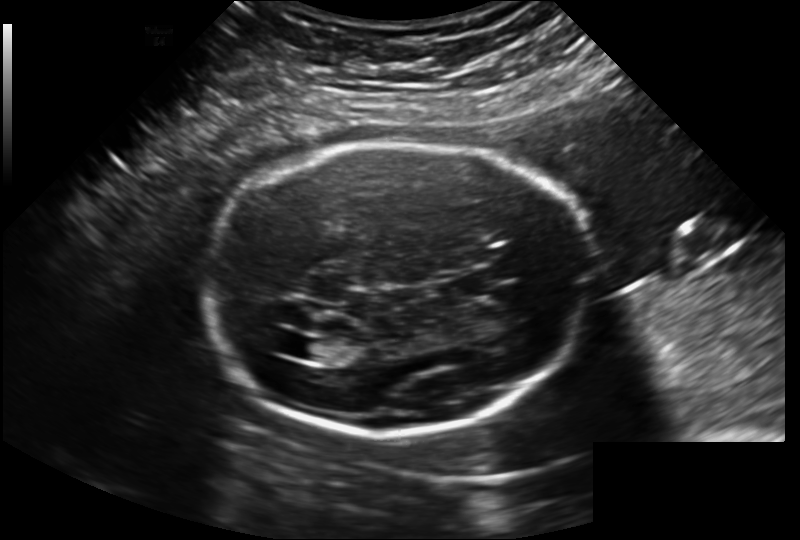
Fetal head ultrasound. Image width: 161.6 mm. Where is the cavum septum pellucidum?

CSP bounding box: [435,269,491,308]